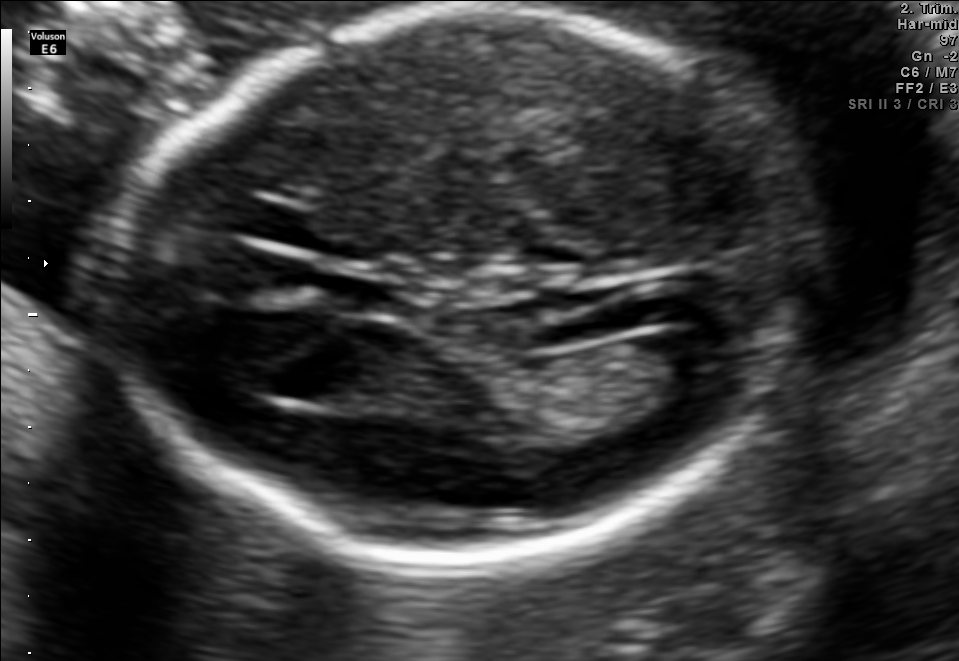
In this fetal brain, trans-ventricular plane, give bounding boxes for the head outline, cavum septum pellucidum (CSP), and lateral ventricle (LV), where visible.

Head: [101,4,828,565]
CSP: [332,276,404,319]
Lateral ventricle: [634,312,753,405]